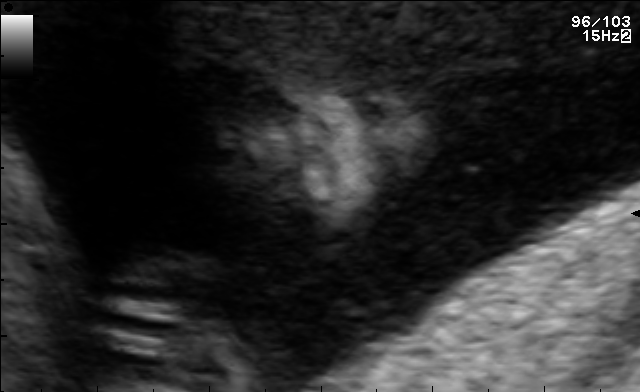
This is a 2D ultrasound frame. Does it show fetal abdomen, fetal brain, fetal femur, fetal thorax, maternal cervix, or other? If it's fetal brain and one of the three standard brain planes (trans-thalamic, trans-cerebellum, trans-ventricular), name which.

Other